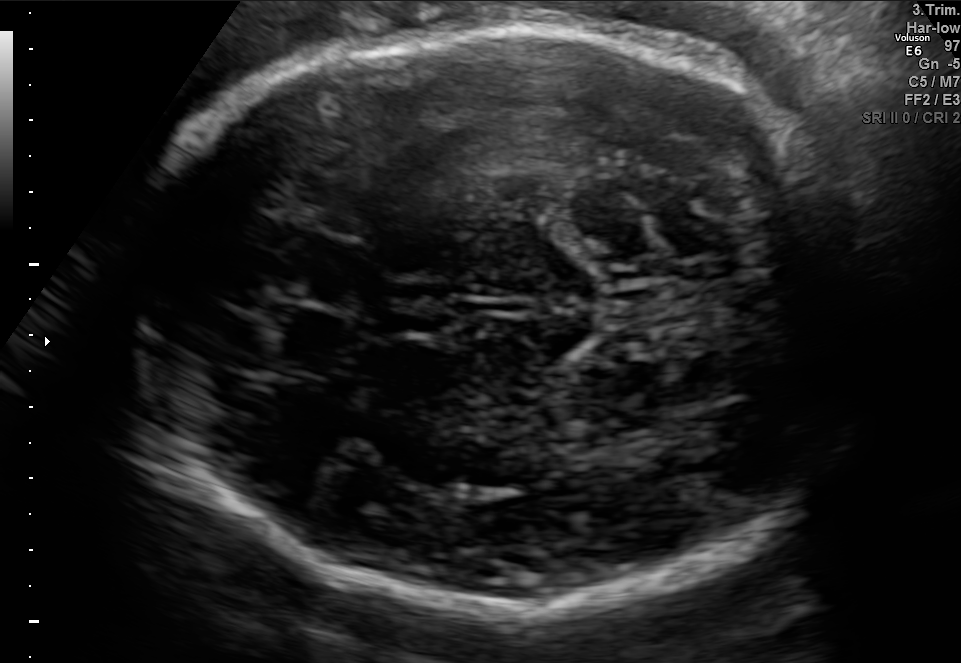
Fetal brain, trans-thalamic plane. Locate the fetal head.

Head: [126,26,865,617]